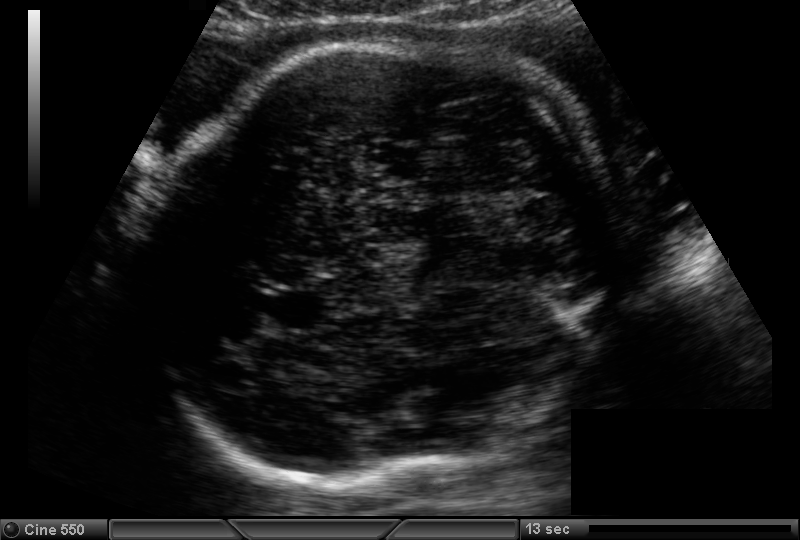
Fetal head ultrasound. Image width: 144.1 mm. Locate the fetal head.

Head: [142,43,608,484]